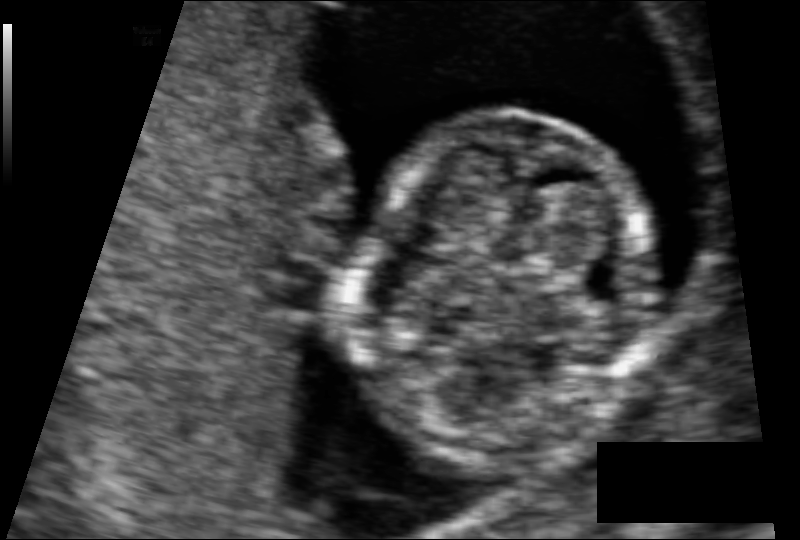
In this fetal head ultrasound, give the bounding box of the fetal head. Image width: 58.9 mm.

[358,112,657,464]